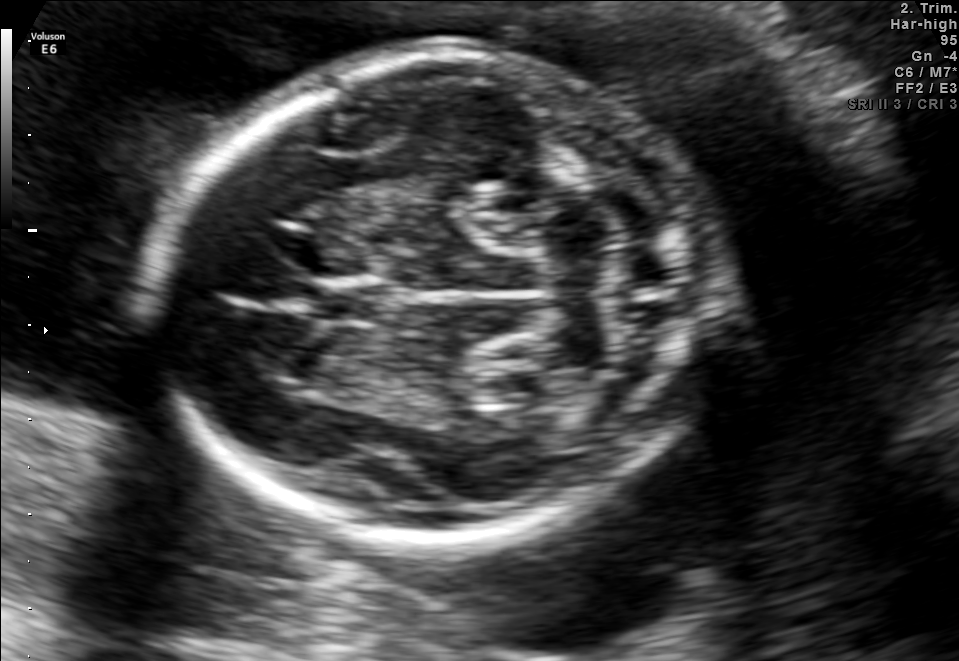
In this fetal brain, trans-cerebellum plane, give bounding boxes for the head outline, cavum septum pellucidum (CSP), and lateral ventricle (LV), where visible.

Head: [154,51,715,538]
CSP: [309,281,384,324]